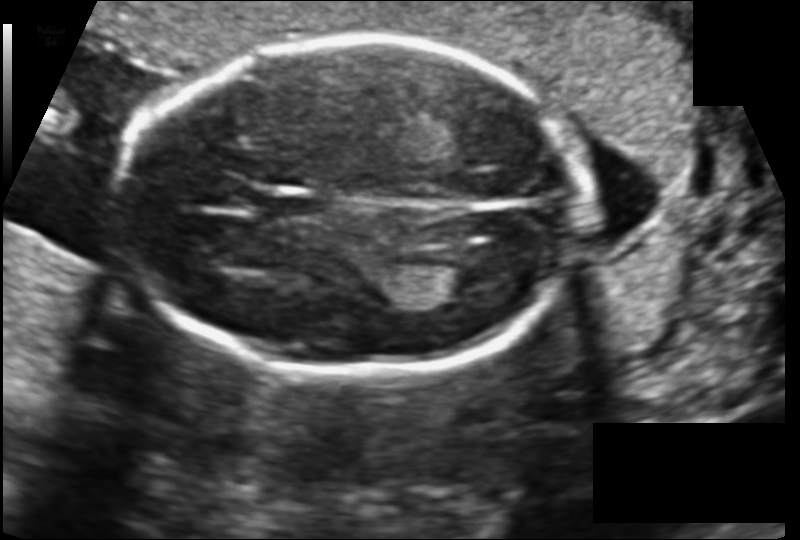
In this fetal head ultrasound, give the bounding box of the lateral ventricle. Image width: 102.7 mm.

[419,265,483,299]